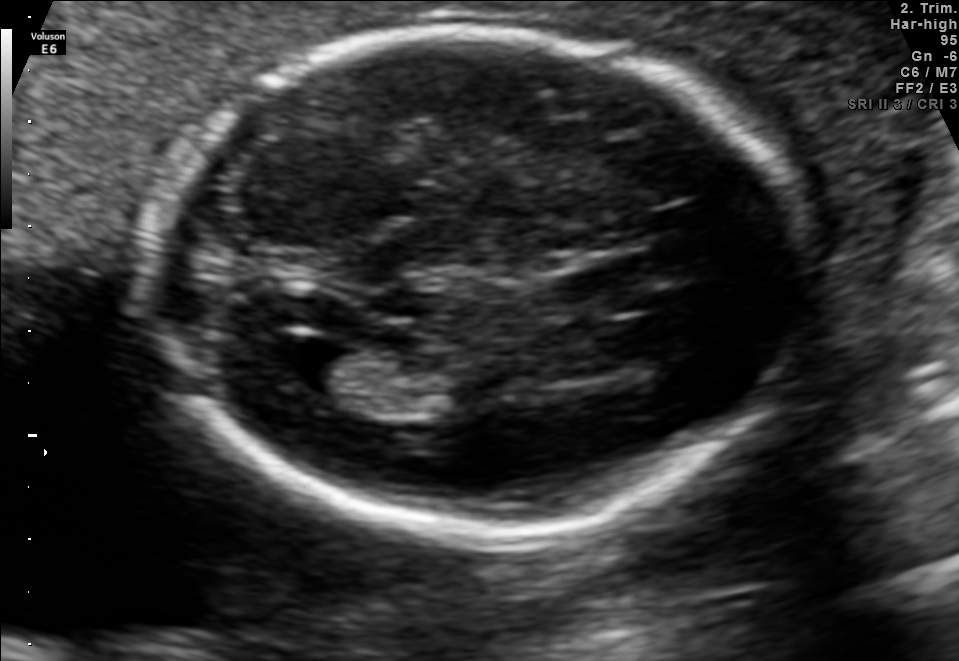
Fetal brain, trans-ventricular plane. Where is the cavum septum pellucidum?

CSP bounding box: [520,258,618,320]